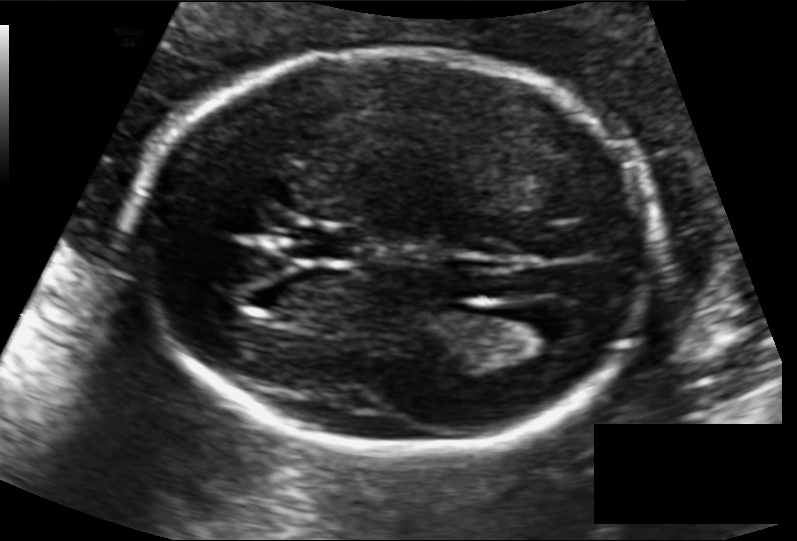
Estimate the fetal head circumference from this 2D ultrasound.

Head circumference: 175.9 mm (image width 94.0 mm).